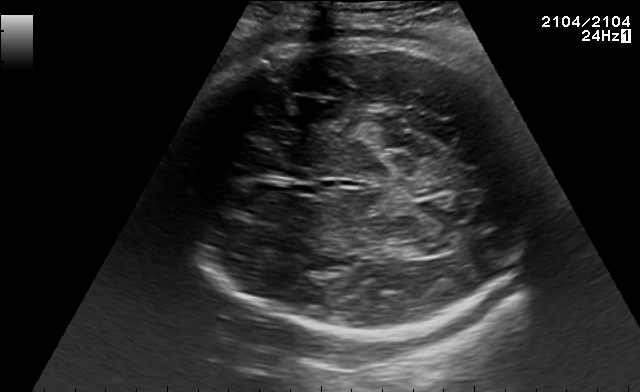
Fetal brain, trans-thalamic plane. Where is the fetal head?

Head bounding box: [168,40,538,335]